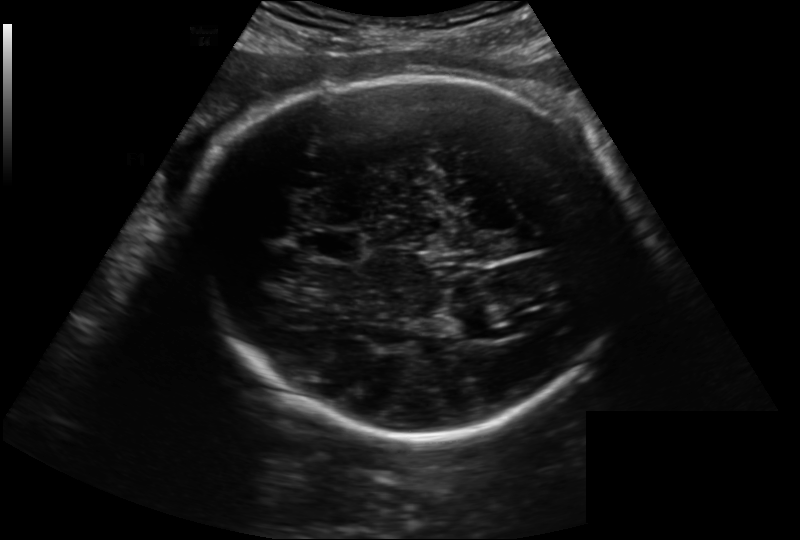
In this fetal head ultrasound, give bounding boxes for the head outline, cavum septum pellucidum (CSP), and lateral ventricle (LV), where visible. Image width: 177.3 mm.

Head: [182,76,633,433]
CSP: [304,229,362,263]
Lateral ventricle: [488,313,537,344]